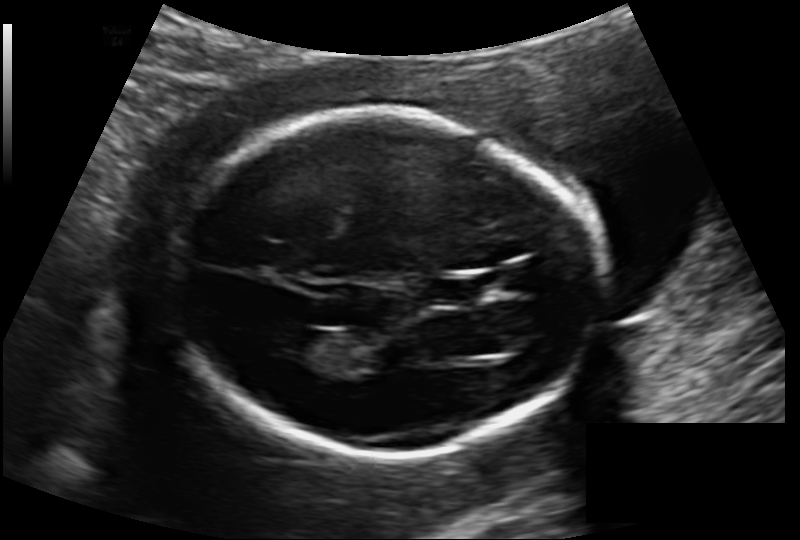
Fetal head ultrasound. Image width: 106.3 mm. Locate the fetal head.

Head: [174,110,601,457]